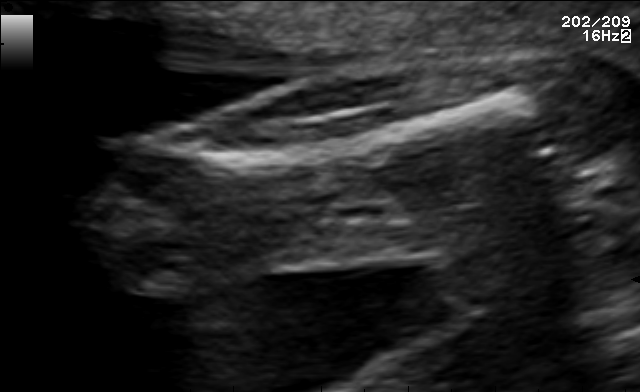
Classify this ultrasound image as one of these — fetal abdomen, fetal brain, fetal femur, fetal thorax, maternal cervix, or other. If it's fetal brain and one of the three standard brain planes (trans-thalamic, trans-cerebellum, trans-ventricular), name which.

Fetal femur